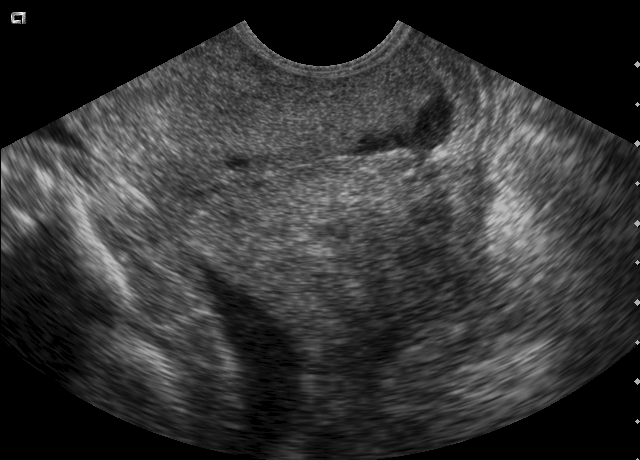
Classify this ultrasound image as one of these — fetal abdomen, fetal brain, fetal femur, fetal thorax, maternal cervix, or other. If it's fetal brain and one of the three standard brain planes (trans-thalamic, trans-cerebellum, trans-ventricular), name which.

Maternal cervix